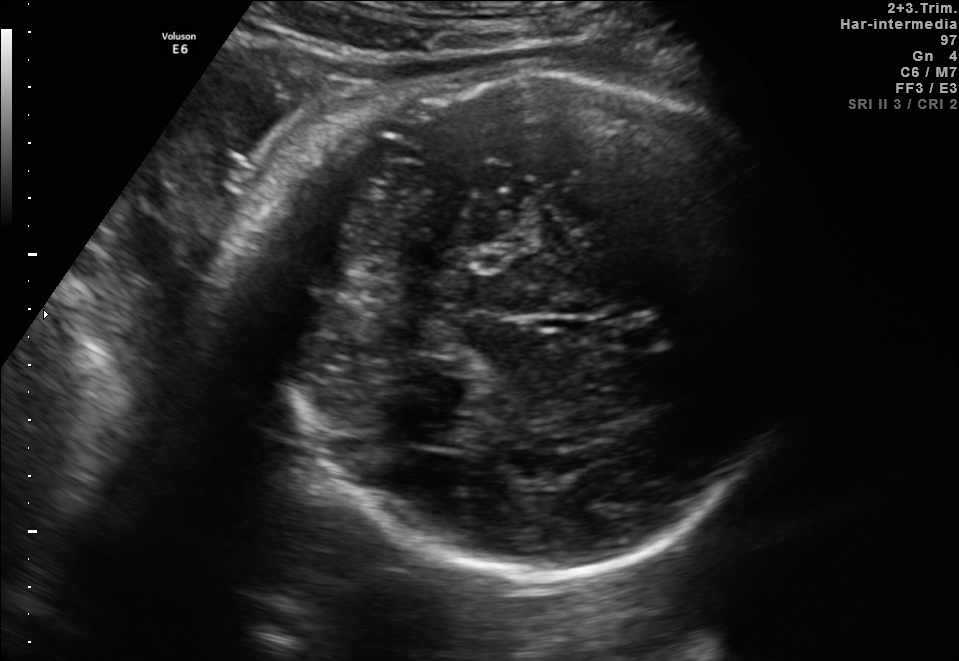
Fetal brain, trans-cerebellum plane. Locate the fetal head and, if visible, the cavum septum pellucidum (CSP) and lateral ventricle (LV). Give bounding boxes as [x1,y1,x2,y2].

Head: [270,64,789,579]
CSP: [602,313,667,356]